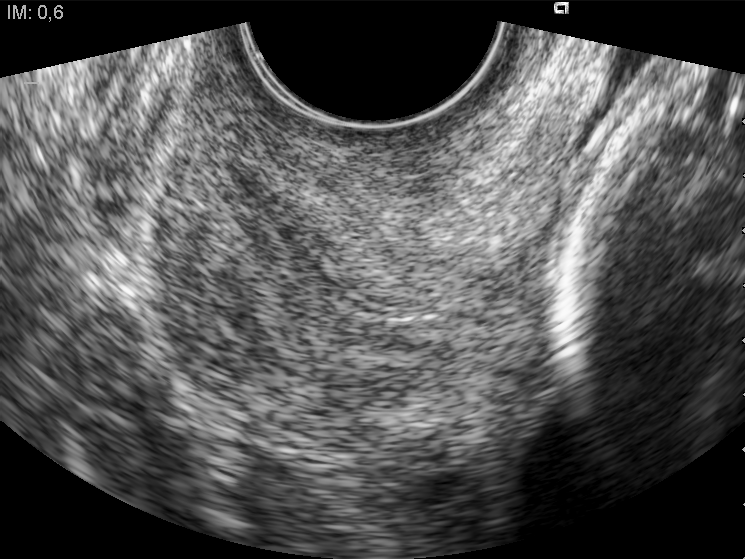
This is a 2D ultrasound frame. Does it show fetal abdomen, fetal brain, fetal femur, fetal thorax, maternal cervix, or other? If it's fetal brain and one of the three standard brain planes (trans-thalamic, trans-cerebellum, trans-ventricular), name which.

Maternal cervix